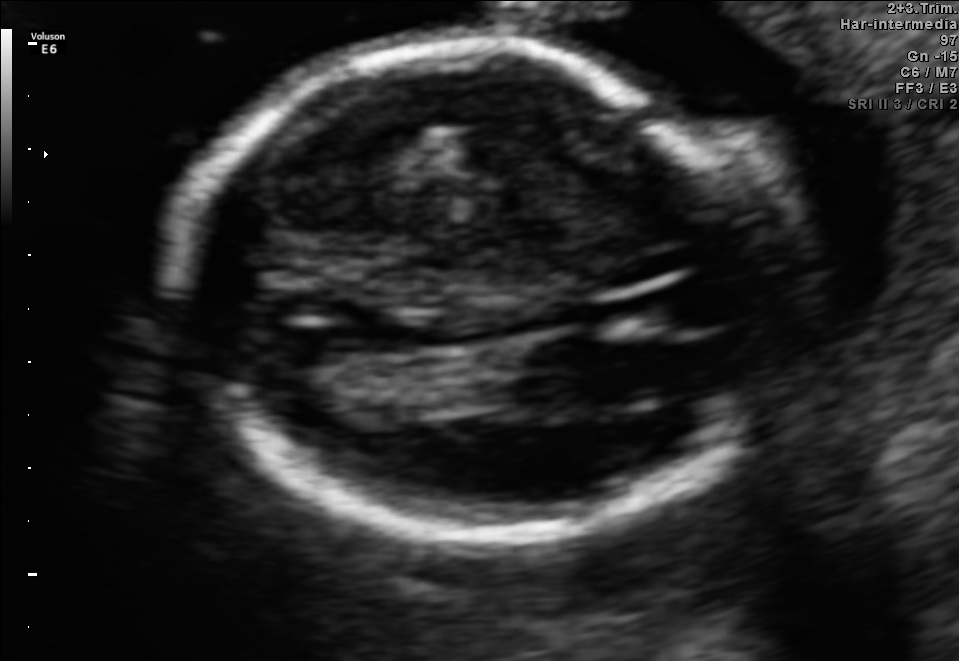
Fetal brain, trans-thalamic plane. Locate the fetal head.

Head: [169,43,764,536]